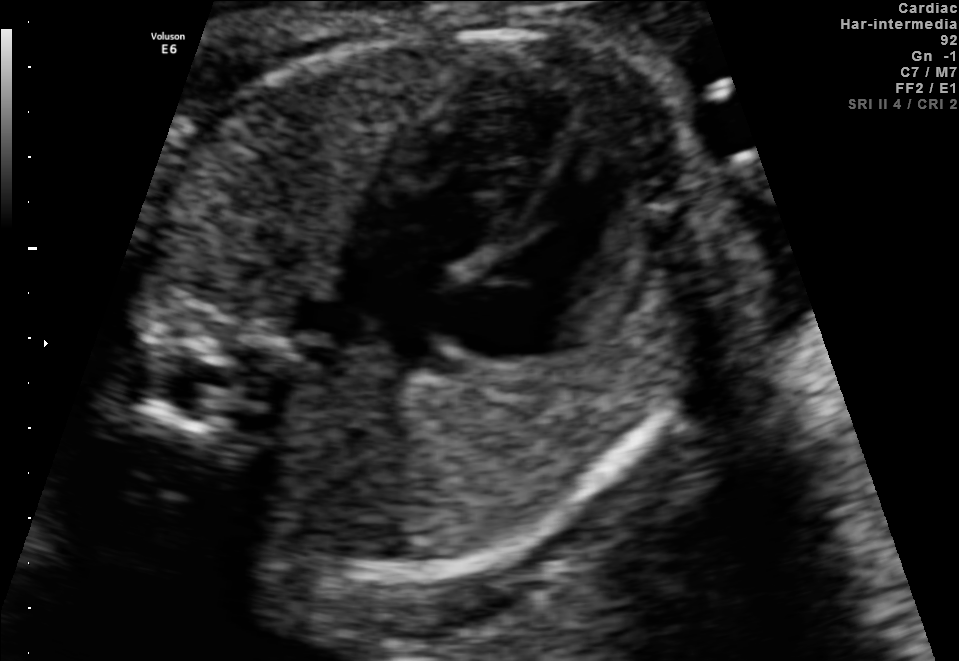
Identify the standard plane in this ultrasound image: fetal abdomen, fetal brain, fetal femur, fetal thorax, maternal cervix, or other. If it's fetal brain and one of the three standard brain planes (trans-thalamic, trans-cerebellum, trans-ventricular), name which.

Fetal thorax